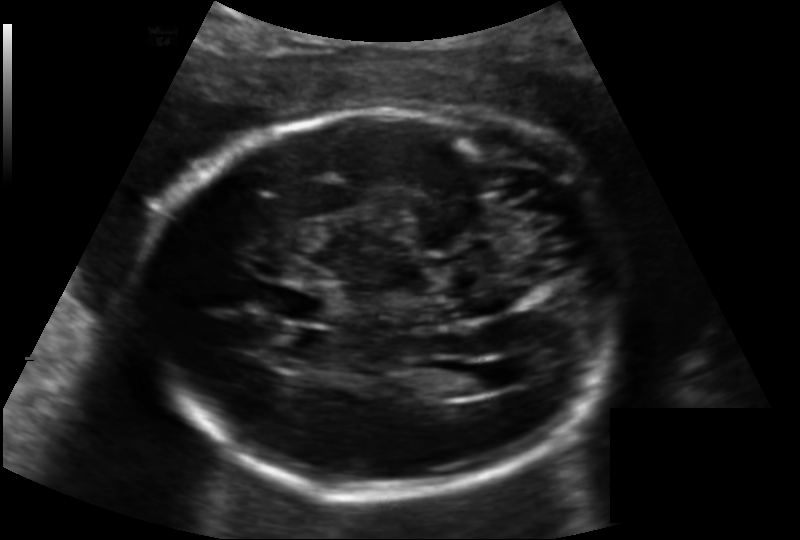
Fetal head ultrasound. Image width: 126.5 mm. Where is the cavum septum pellucidum?

CSP bounding box: [270,281,335,327]